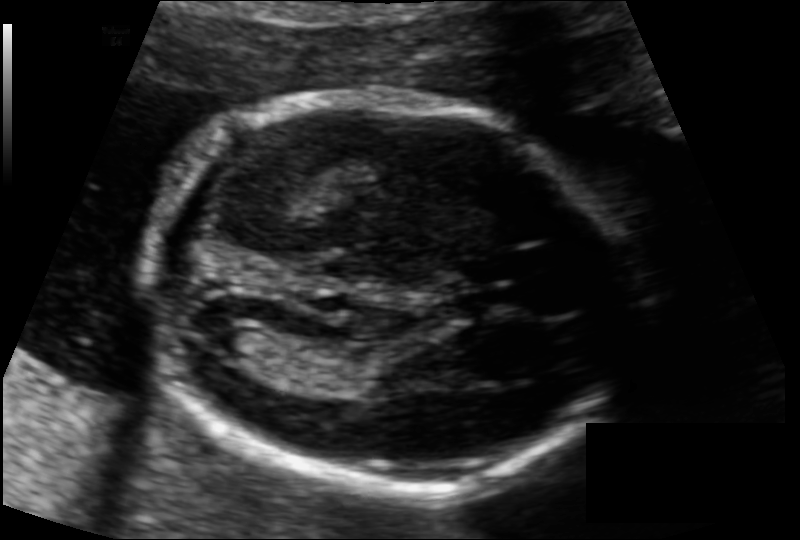
In this fetal head ultrasound, give bounding boxes for the head outline, cavum septum pellucidum (CSP), and lateral ventricle (LV), where visible. Image width: 86.5 mm.

Head: [148,96,631,489]
Lateral ventricle: [206,313,272,368]